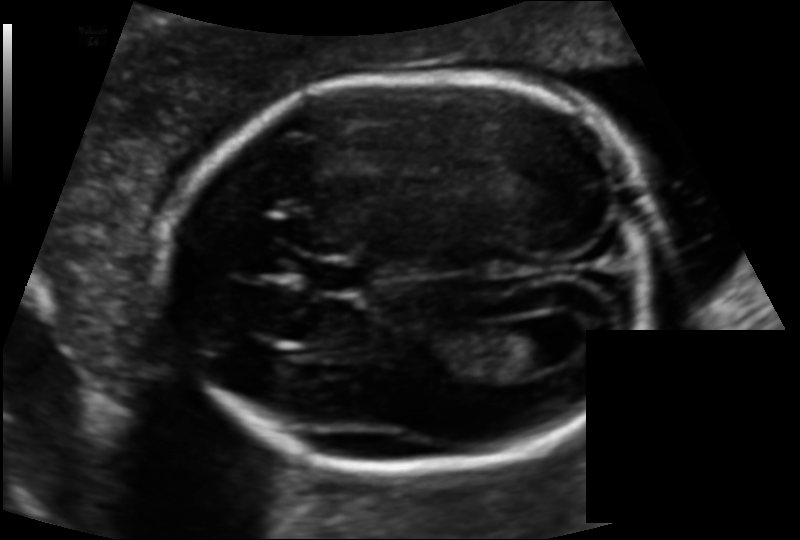
Estimate the fetal head circumference from this 2D ultrasound. Image width: 95.5 mm.

Head circumference: 171.9 mm.